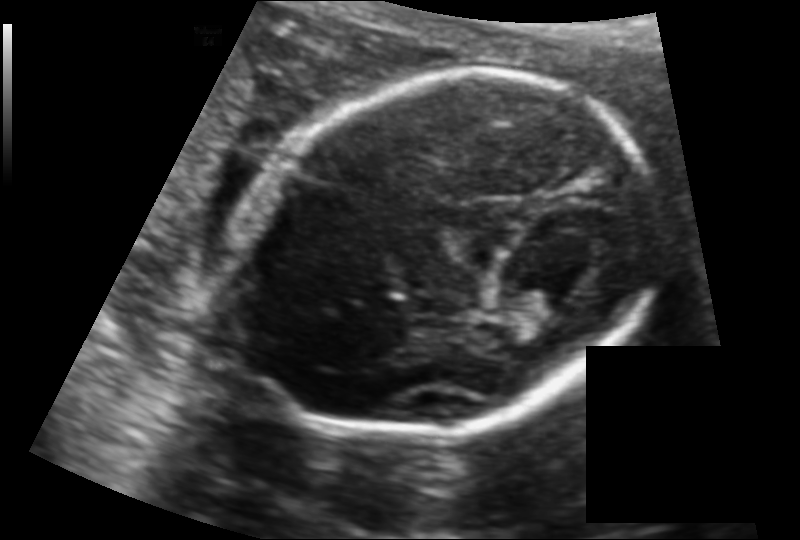
Measure the fetal head circumference shown in this ultrasound image. Image width: 103.7 mm.

Head circumference: 167.7 mm.